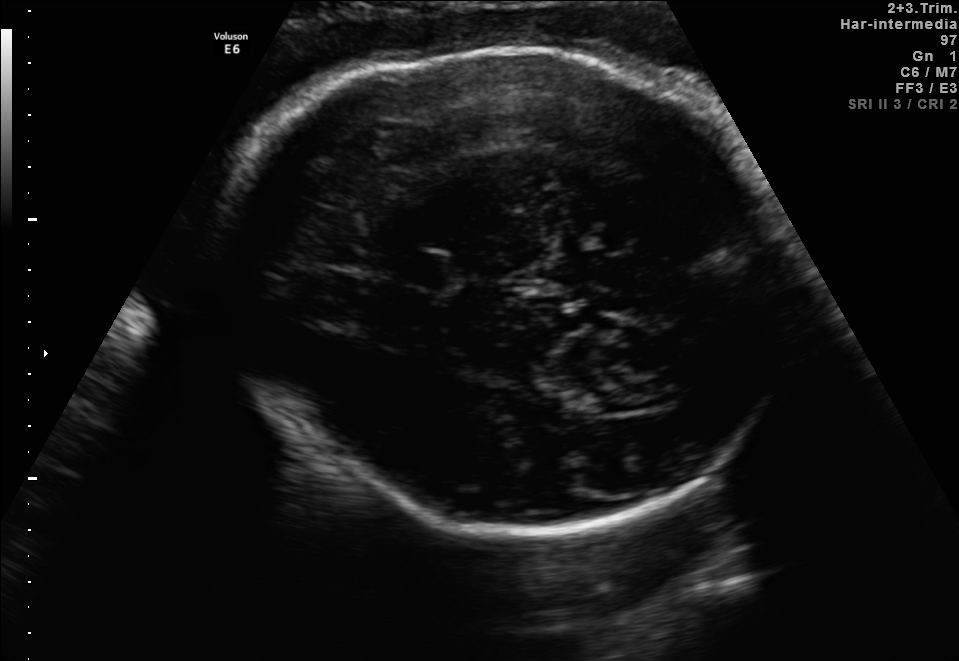
Fetal brain, trans-thalamic plane. Where is the lateral ventricle?

Lateral ventricle bounding box: [584,378,671,419]